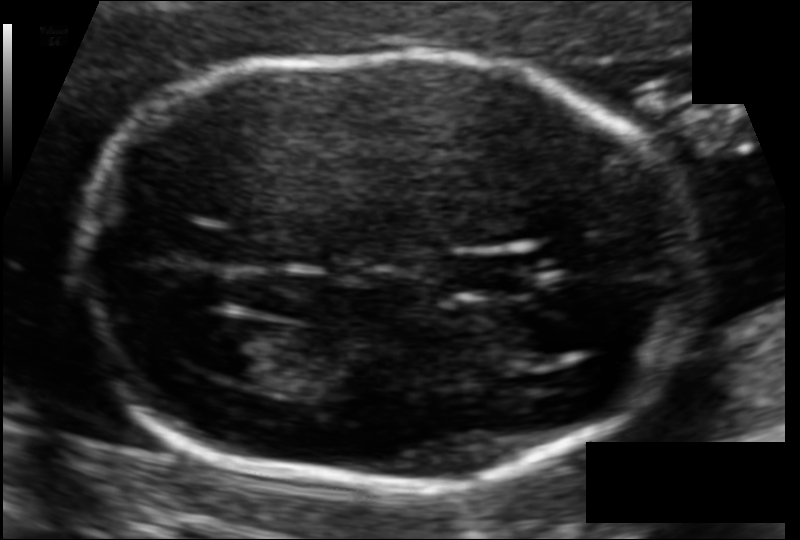
Fetal head ultrasound. Image width: 73.9 mm. Where is the fetal head?

Head bounding box: [81,56,701,486]